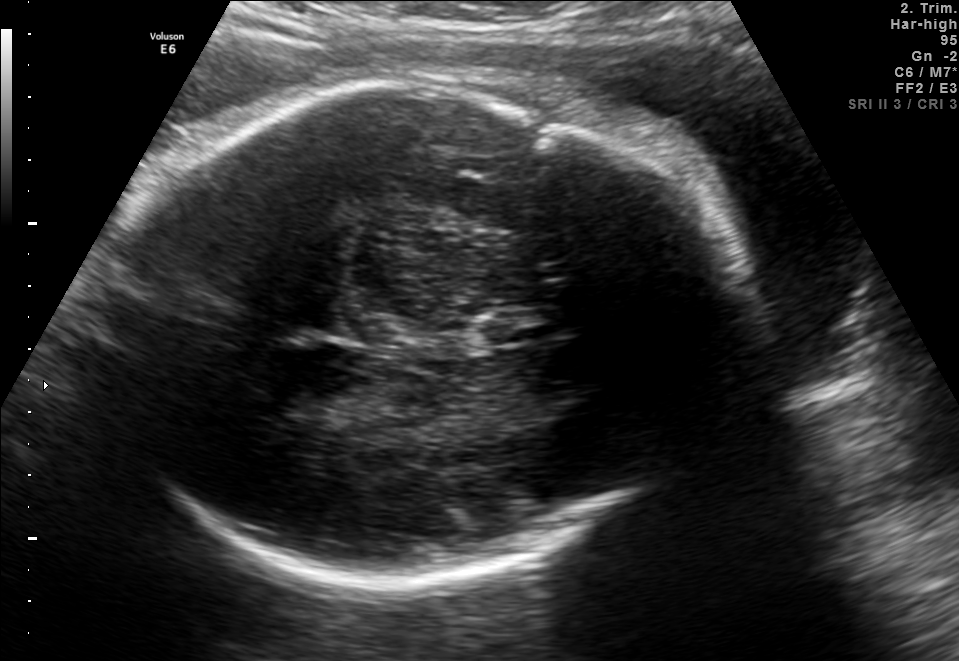
Fetal brain, trans-thalamic plane. Locate the fetal head and, if visible, the cavum septum pellucidum (CSP) and lateral ventricle (LV). Give bounding boxes as [x1,y1,x2,y2].

Head: [82,83,739,580]